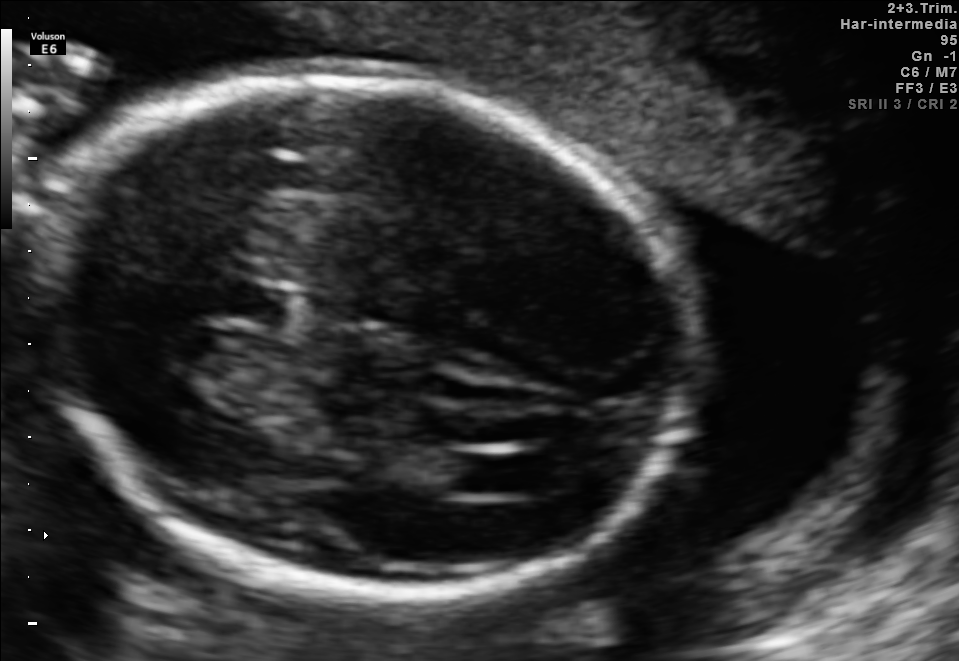
Fetal brain, trans-ventricular plane. Give [x1,y1,x2,y2] bounding boxes for each visible structure among: fetal head, CSP, LV.

Head: [29,62,704,607]
CSP: [212,278,289,329]
Lateral ventricle: [451,455,514,493]